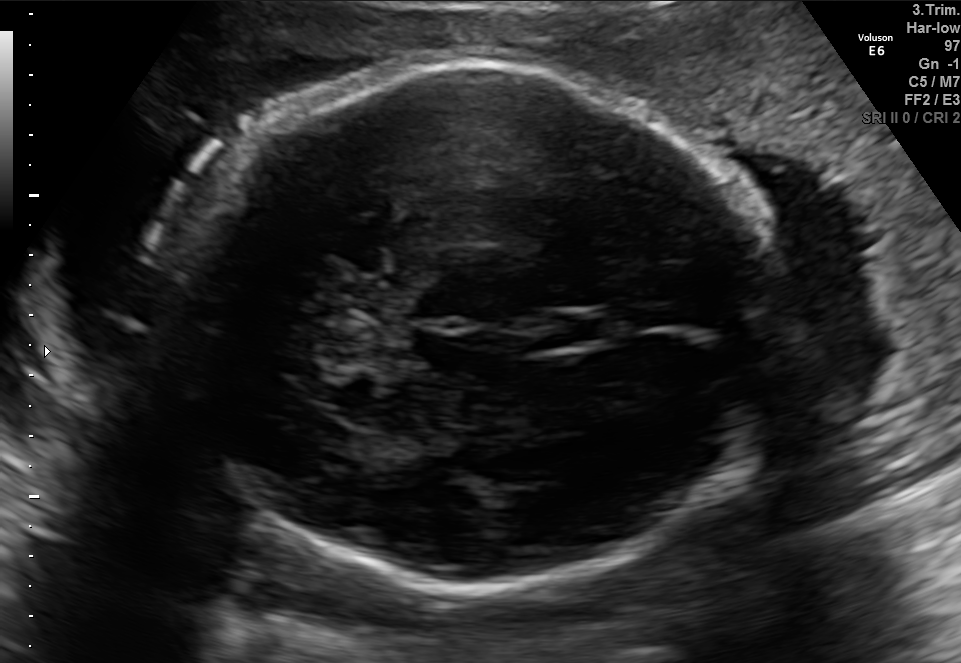
Fetal brain, trans-thalamic plane. Locate the fetal head and, if visible, the cavum septum pellucidum (CSP) and lateral ventricle (LV). Give bounding boxes as [x1,y1,x2,y2].

Head: [162,66,777,587]
CSP: [556,304,623,350]